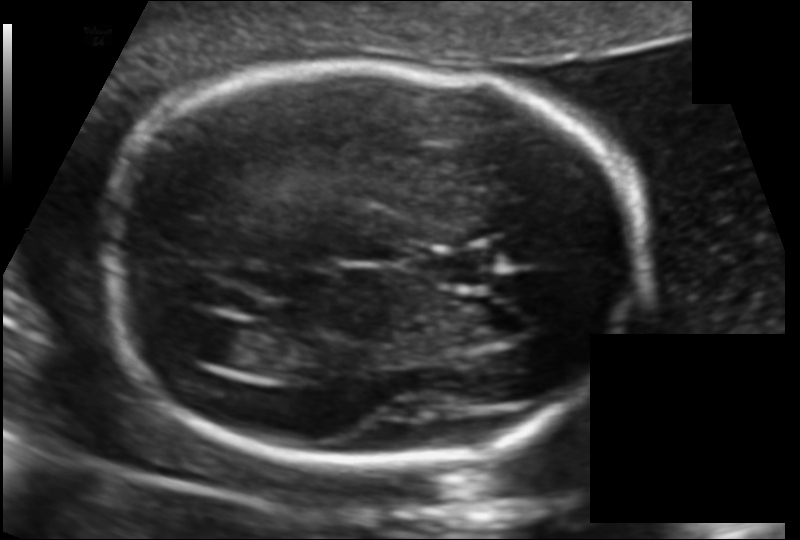
Fetal head ultrasound. Image width: 93.9 mm. Locate the lateral ventricle.

Lateral ventricle: [178,310,263,375]